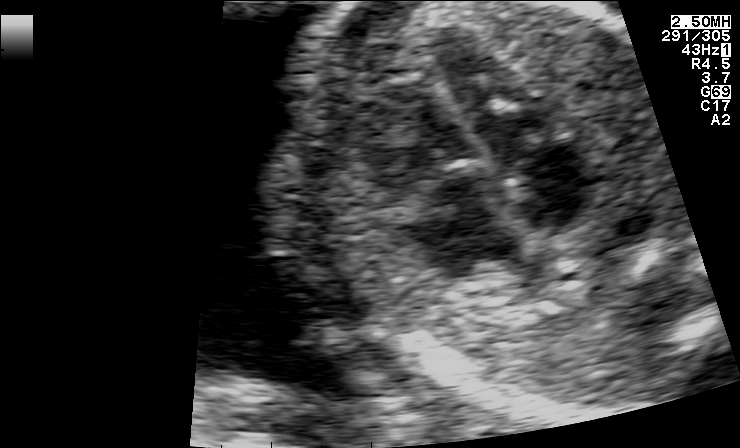
This is a 2D ultrasound frame. Does it show fetal abdomen, fetal brain, fetal femur, fetal thorax, maternal cervix, or other? If it's fetal brain and one of the three standard brain planes (trans-thalamic, trans-cerebellum, trans-ventricular), name which.

Fetal thorax